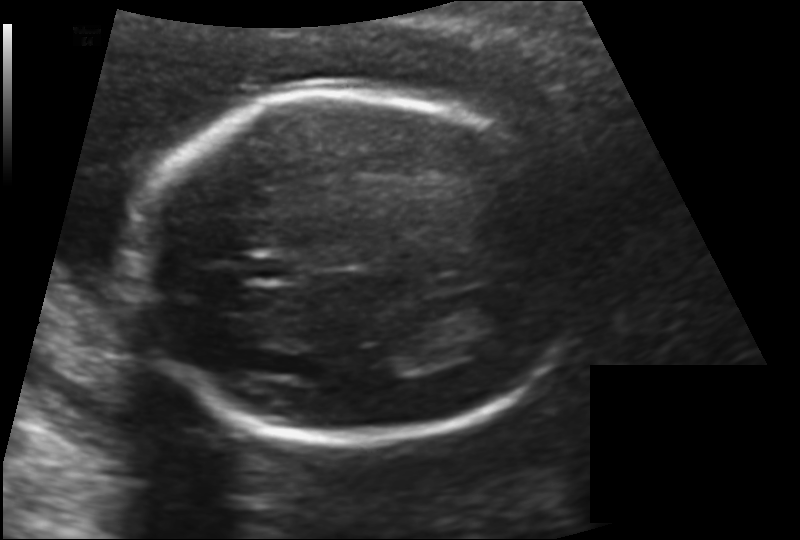
In this fetal head ultrasound, give the bounding box of the fetal head. Image width: 113.8 mm.

[133,92,588,440]